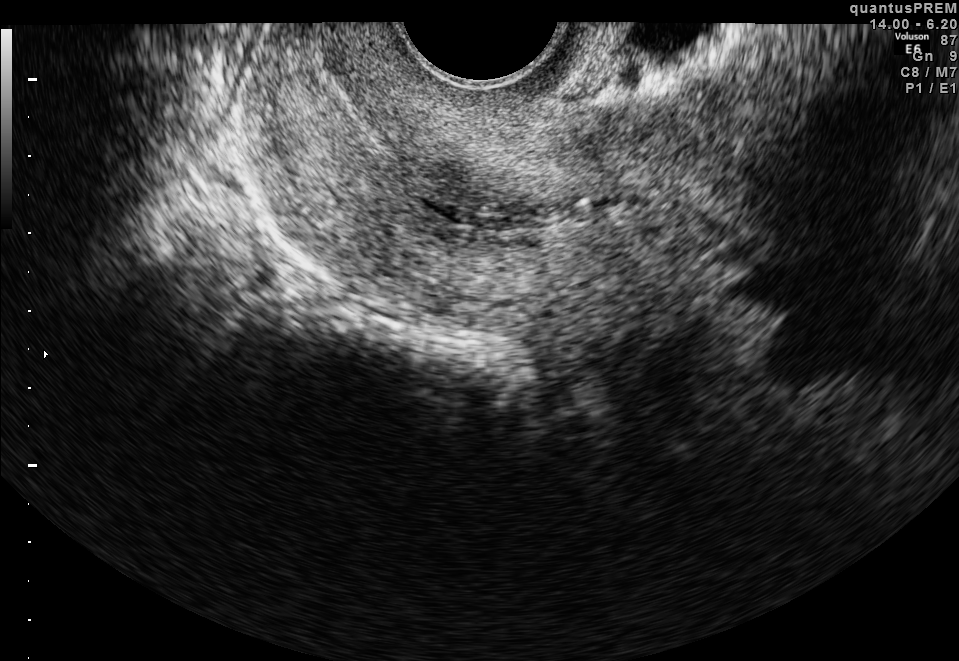
Identify the standard plane in this ultrasound image: fetal abdomen, fetal brain, fetal femur, fetal thorax, maternal cervix, or other. If it's fetal brain and one of the three standard brain planes (trans-thalamic, trans-cerebellum, trans-ventricular), name which.

Maternal cervix